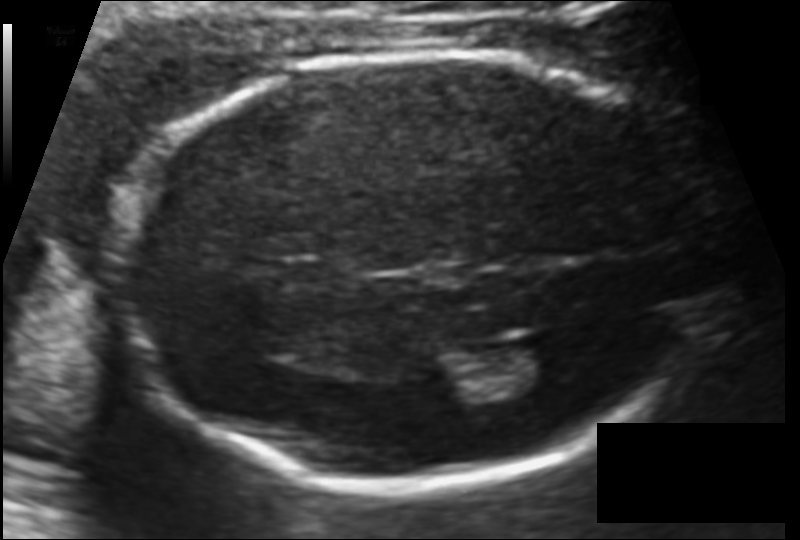
In this fetal head ultrasound, give bounding boxes for the head outline, cavum septum pellucidum (CSP), and lateral ventricle (LV), where visible. Image width: 91.0 mm.

Head: [126,51,704,489]
Lateral ventricle: [492,334,577,401]